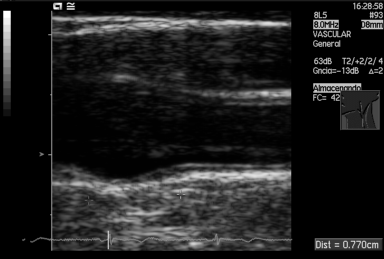
Identify the standard plane in this ultrasound image: fetal abdomen, fetal brain, fetal femur, fetal thorax, maternal cervix, or other. If it's fetal brain and one of the three standard brain planes (trans-thalamic, trans-cerebellum, trans-ventricular), name which.

Other